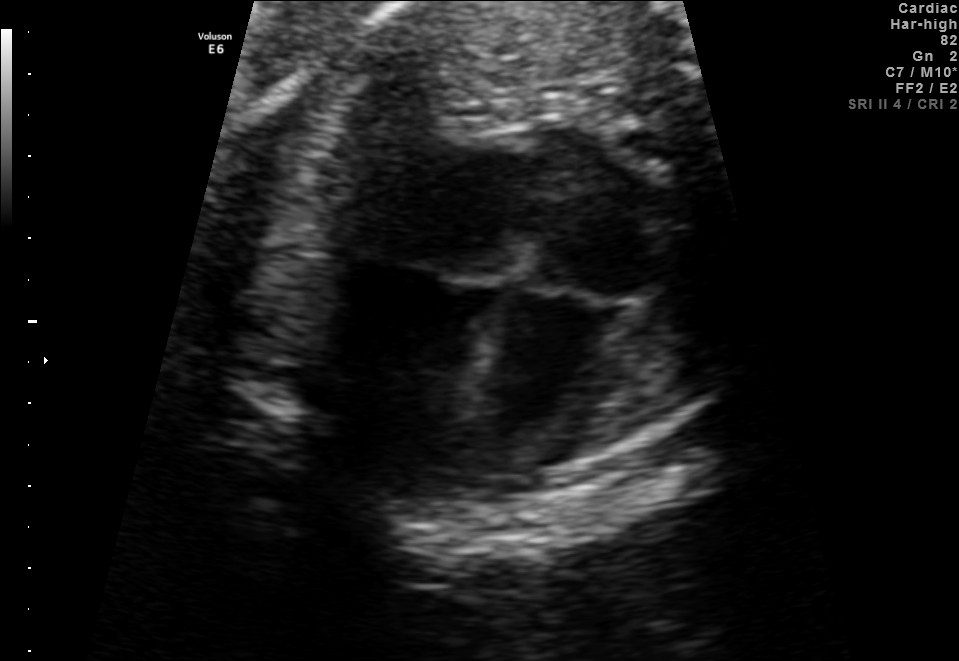
Classify this ultrasound image as one of these — fetal abdomen, fetal brain, fetal femur, fetal thorax, maternal cervix, or other. If it's fetal brain and one of the three standard brain planes (trans-thalamic, trans-cerebellum, trans-ventricular), name which.

Fetal thorax